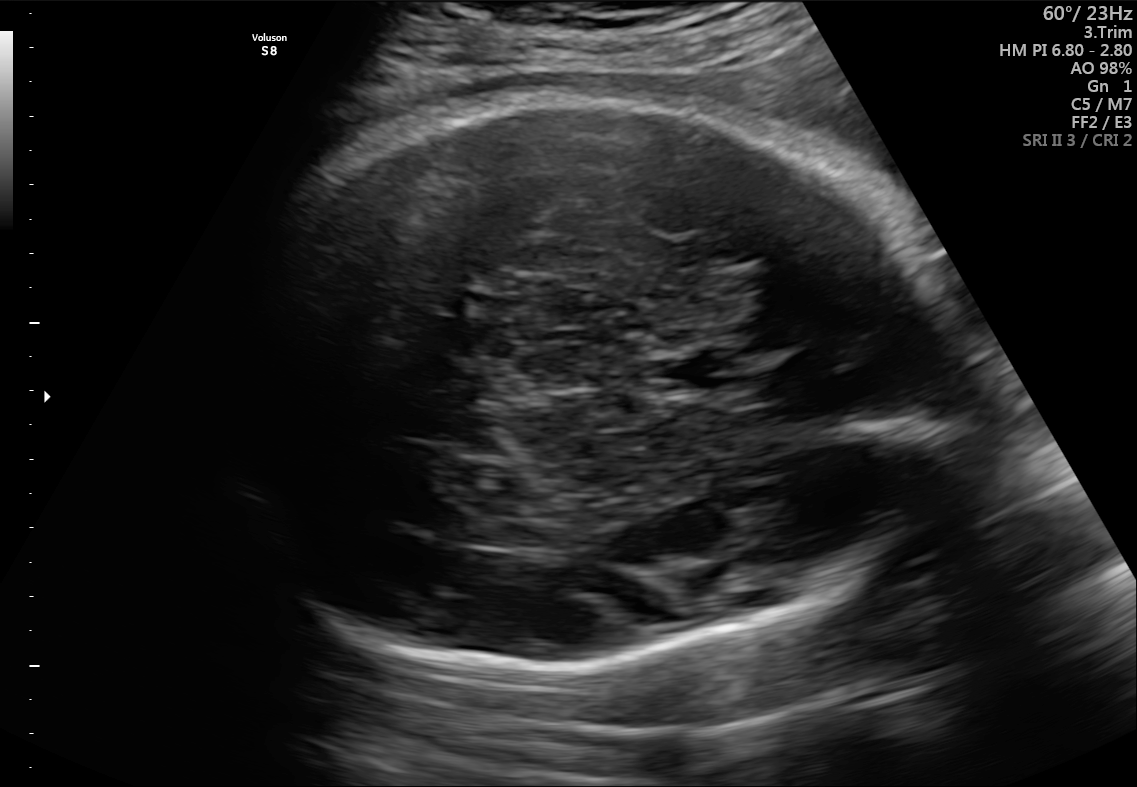
In this fetal brain, trans-thalamic plane, give the bounding box of the fetal head.

[215,95,941,670]